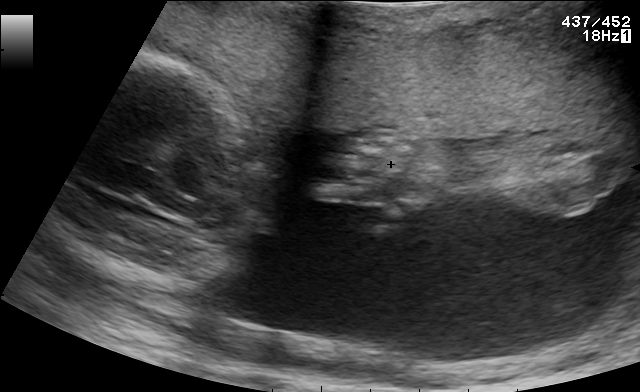
This is a 2D ultrasound frame. Does it show fetal abdomen, fetal brain, fetal femur, fetal thorax, maternal cervix, or other? If it's fetal brain and one of the three standard brain planes (trans-thalamic, trans-cerebellum, trans-ventricular), name which.

Other